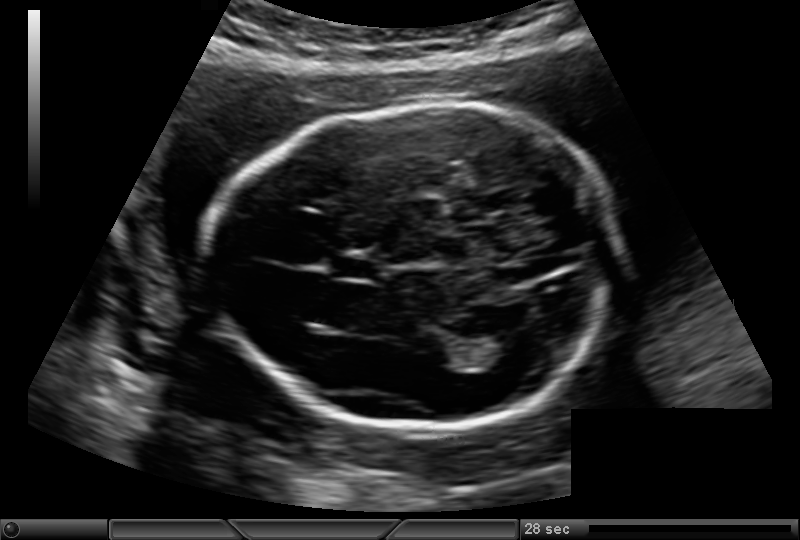
Estimate the fetal head circumference from this 2D ultrasound.

Head circumference: 178.0 mm (image width 117.2 mm).